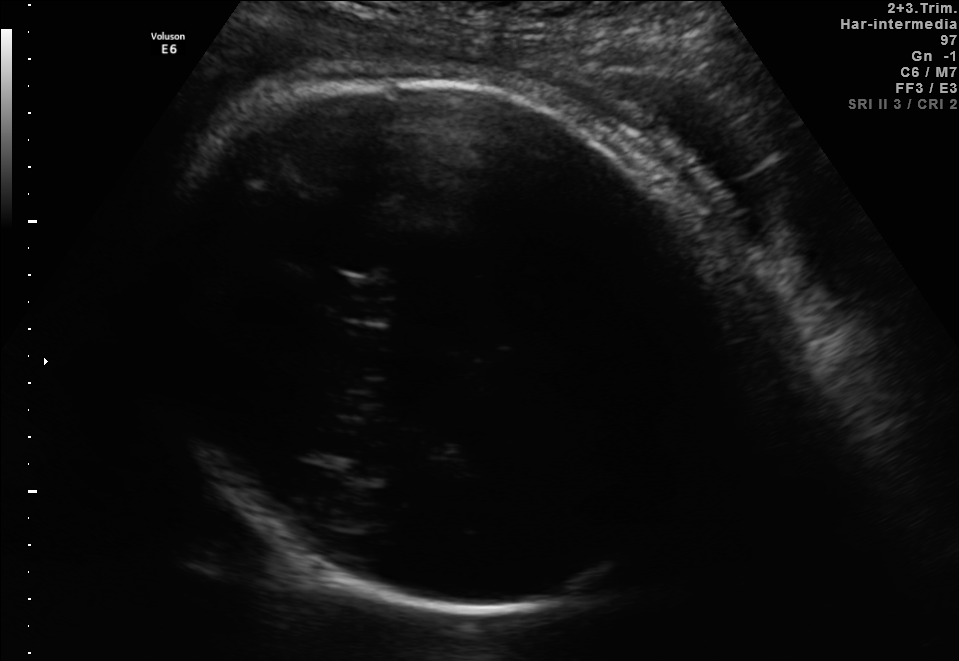
In this fetal brain, trans-thalamic plane, give the bounding box of the fetal head.

[144,79,735,612]